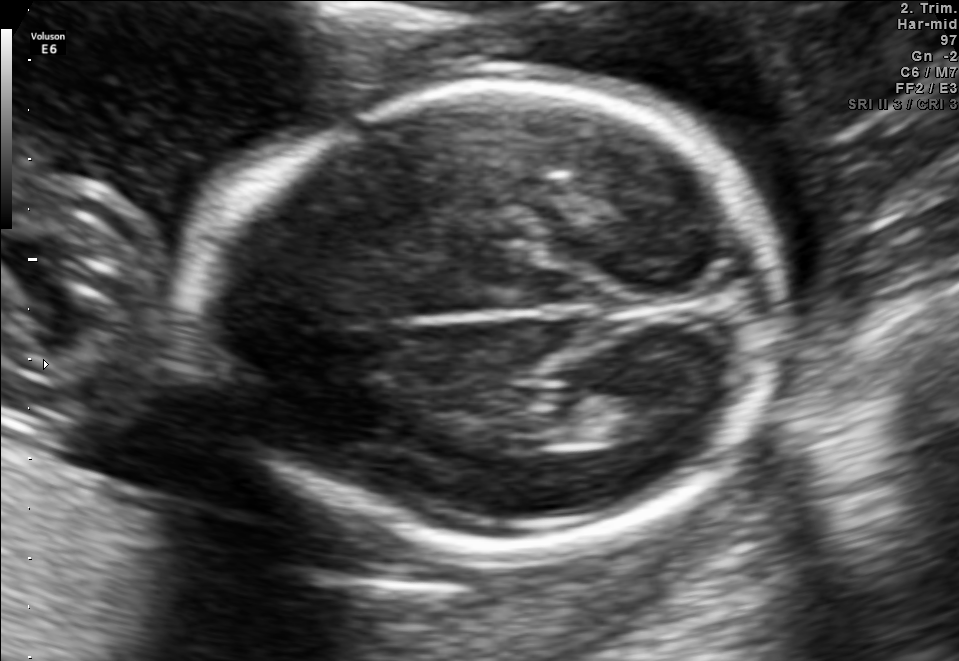
Fetal brain, trans-thalamic plane. Where is the lateral ventricle?

Lateral ventricle bounding box: [592,382,702,447]